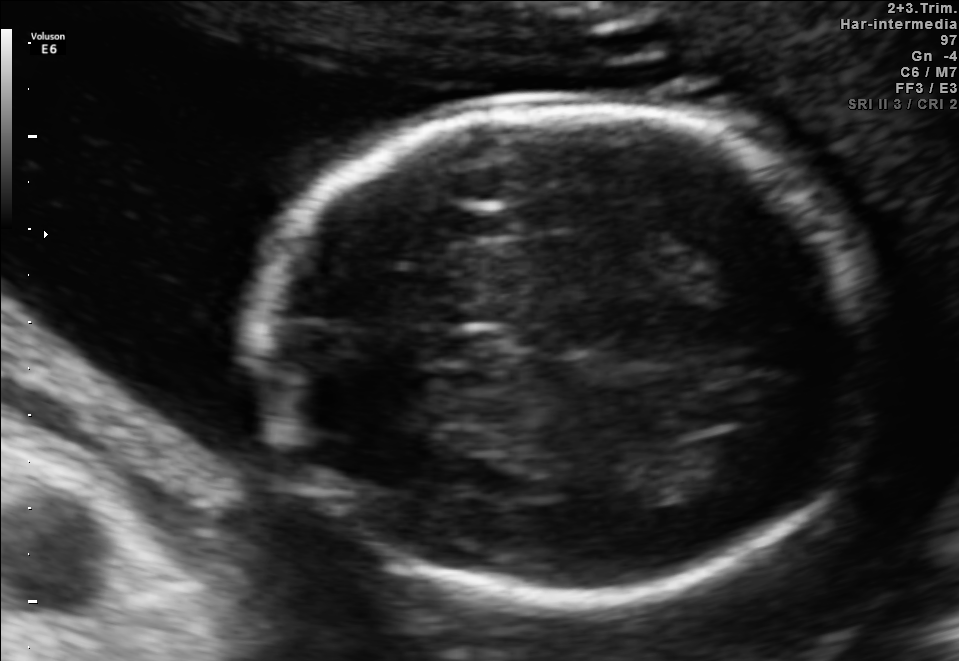
Fetal brain, trans-ventricular plane. Locate the fetal head and, if visible, the cavum septum pellucidum (CSP) and lateral ventricle (LV). Give bounding boxes as [x1,y1,x2,y2].

Head: [241,98,896,607]
CSP: [426,331,508,367]
Lateral ventricle: [685,421,788,494]